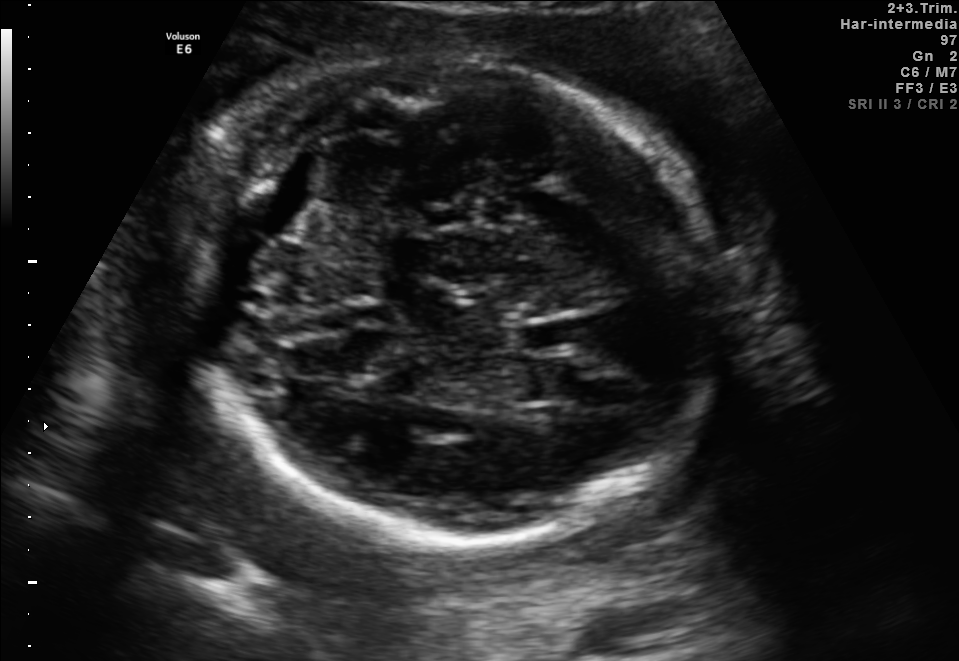
Fetal brain, trans-thalamic plane. Locate the cavum septum pellucidum.

CSP: [513,314,586,353]